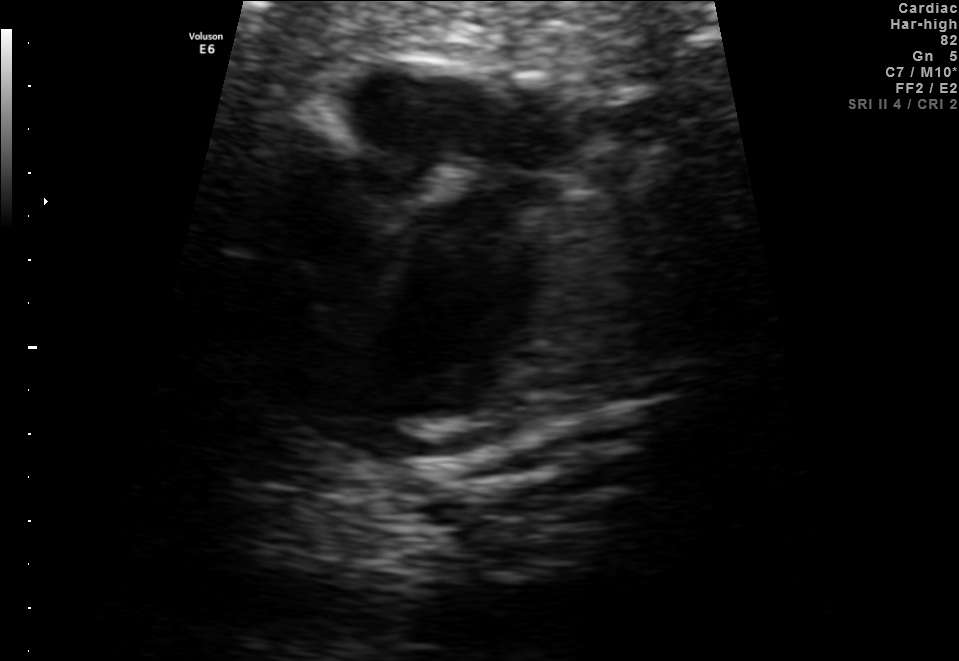
Identify the standard plane in this ultrasound image: fetal abdomen, fetal brain, fetal femur, fetal thorax, maternal cervix, or other. If it's fetal brain and one of the three standard brain planes (trans-thalamic, trans-cerebellum, trans-ventricular), name which.

Fetal thorax